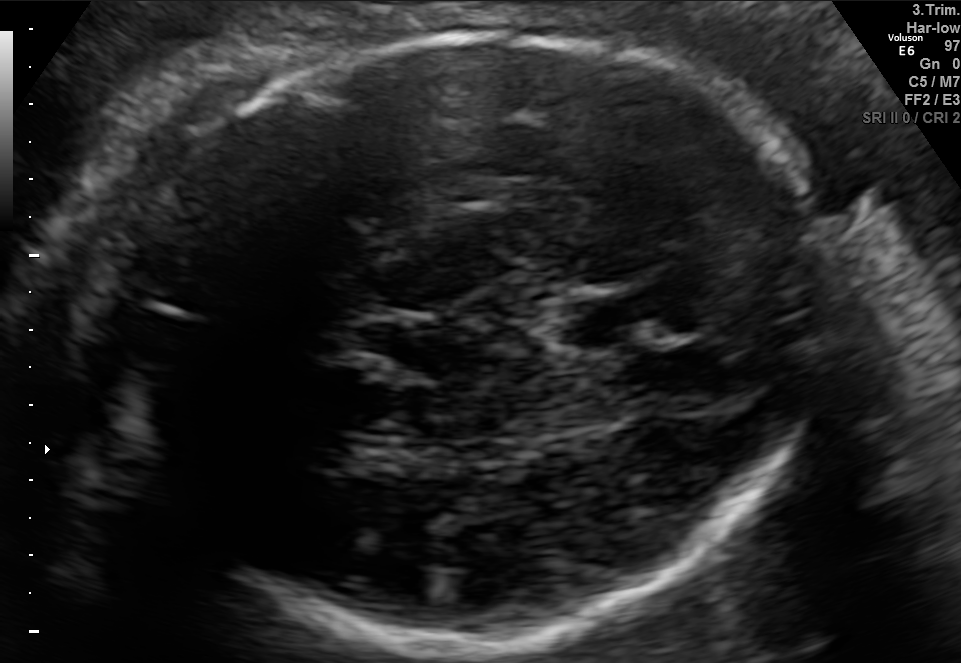
Fetal brain, trans-thalamic plane. Locate the fetal head.

Head: [92,36,829,653]